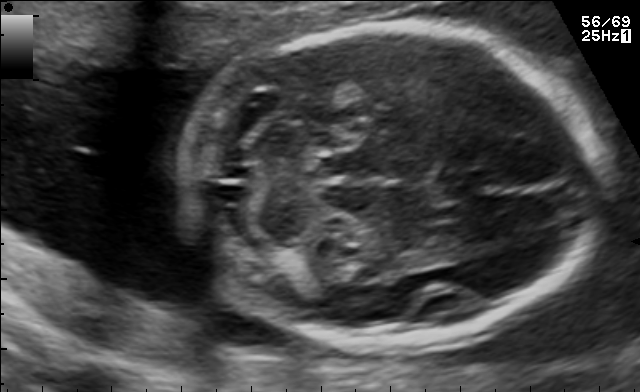
In this fetal brain, trans-cerebellum plane, give the bounding box of the fetal head.

[184,23,606,342]